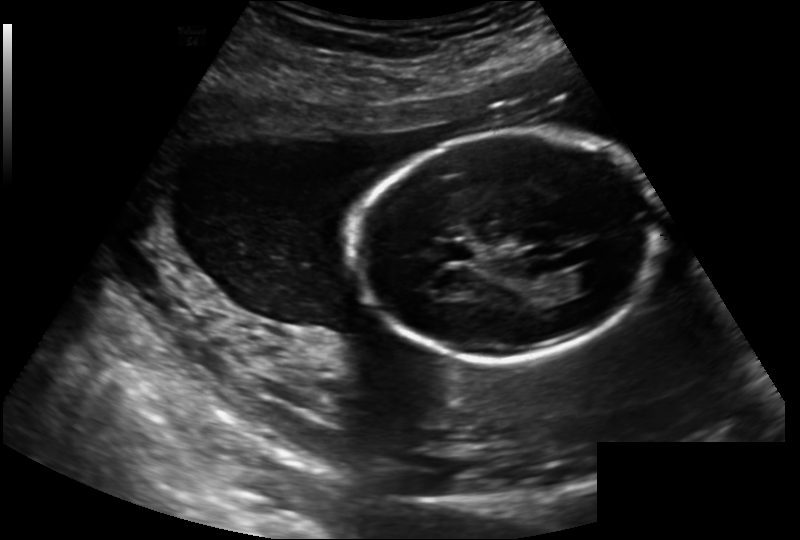
Fetal head ultrasound. Image width: 161.7 mm. Where is the lateral ventricle?

Lateral ventricle bounding box: [559,262,606,298]